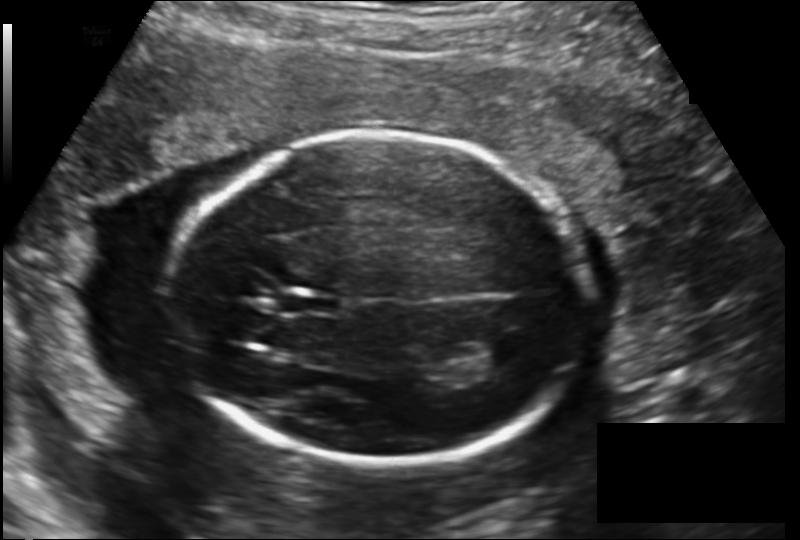
Fetal head ultrasound. Image width: 130.6 mm. Give [x1,y1,x2,y2] bounding boxes for each visible structure among: fetal head, CSP, LV.

Head: [167,133,593,464]
CSP: [280,291,335,314]
Lateral ventricle: [475,329,529,371]